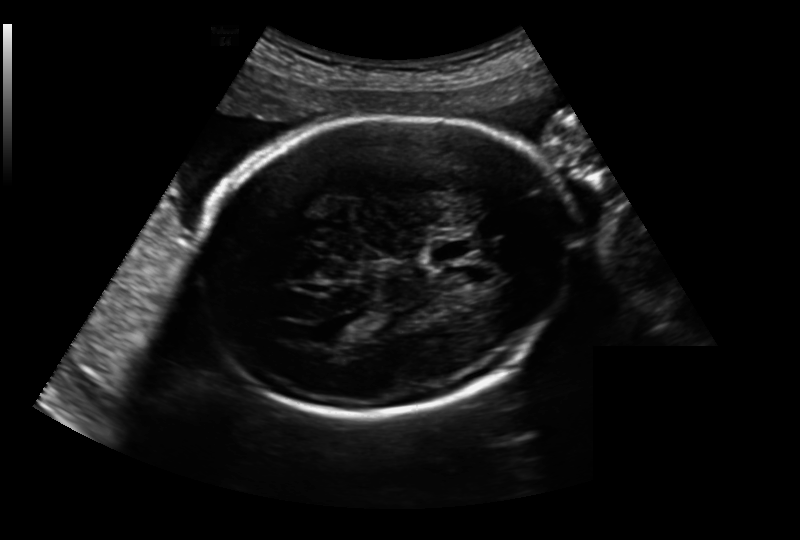
Fetal head ultrasound. Image width: 170.6 mm. Where is the lateral ventricle?

Lateral ventricle bounding box: [323,317,366,344]